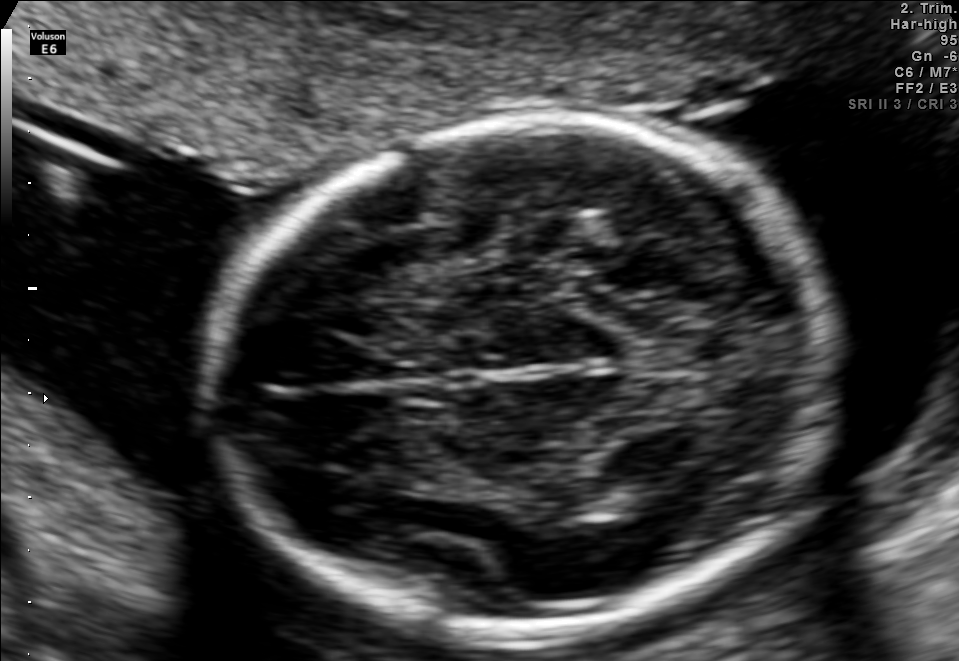
In this fetal brain, trans-thalamic plane, give the bounding box of the fetal head.

[211,118,830,633]